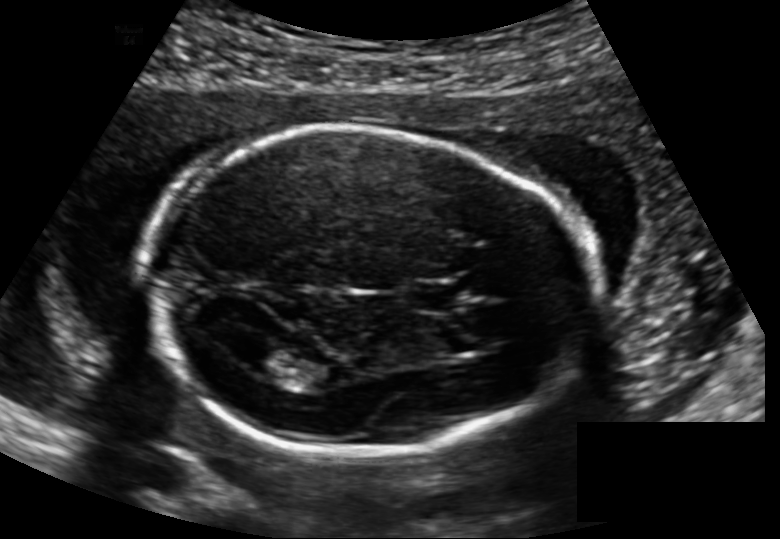
What is the fetal head circumference? Image width is 115.4 mm.

185.6 mm